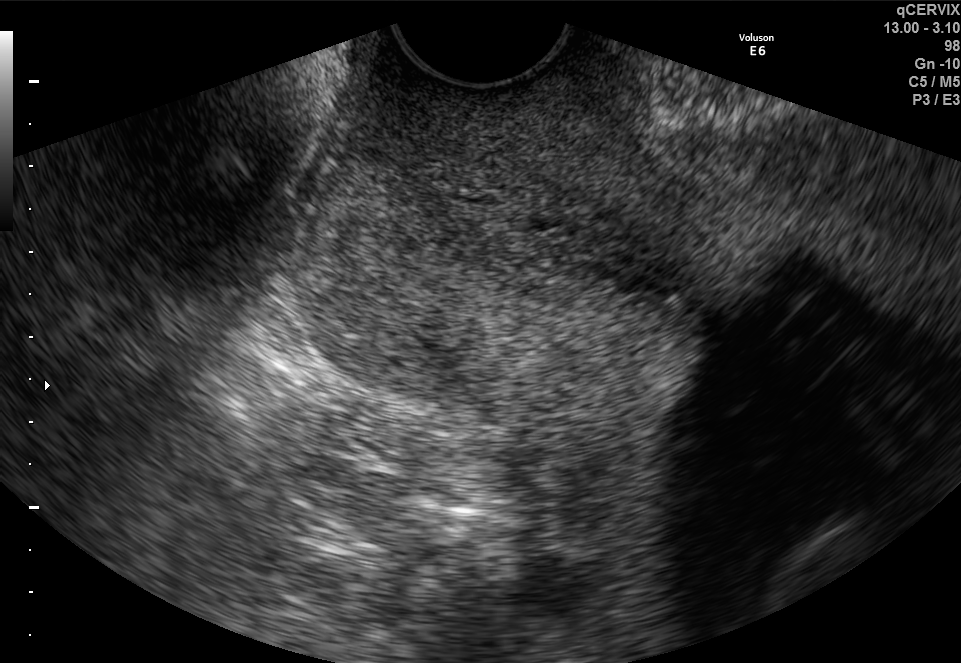
This is a 2D ultrasound frame. Does it show fetal abdomen, fetal brain, fetal femur, fetal thorax, maternal cervix, or other? If it's fetal brain and one of the three standard brain planes (trans-thalamic, trans-cerebellum, trans-ventricular), name which.

Maternal cervix